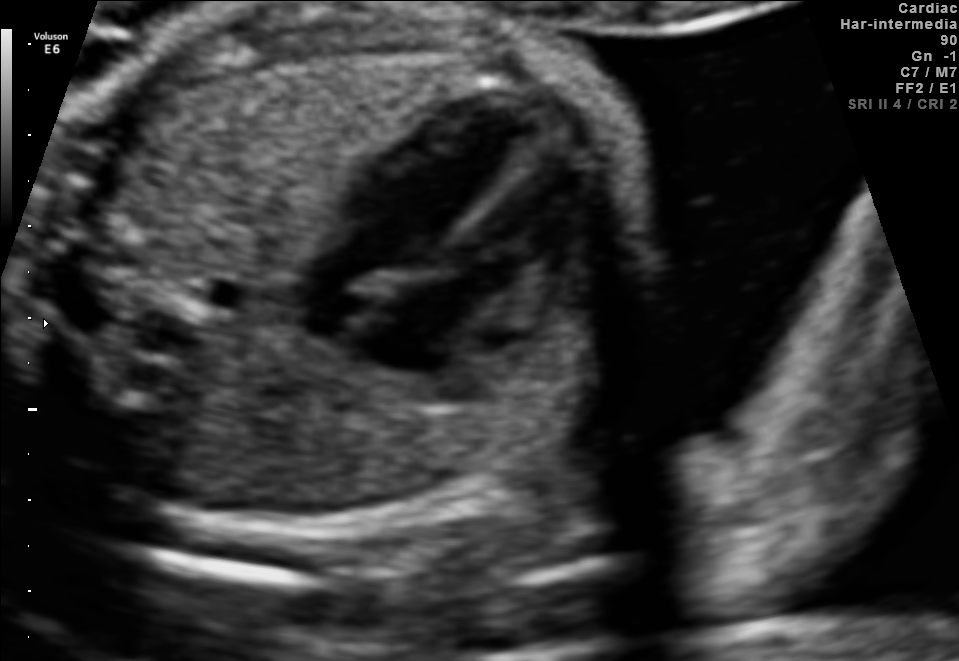
Identify the standard plane in this ultrasound image: fetal abdomen, fetal brain, fetal femur, fetal thorax, maternal cervix, or other. If it's fetal brain and one of the three standard brain planes (trans-thalamic, trans-cerebellum, trans-ventricular), name which.

Fetal thorax